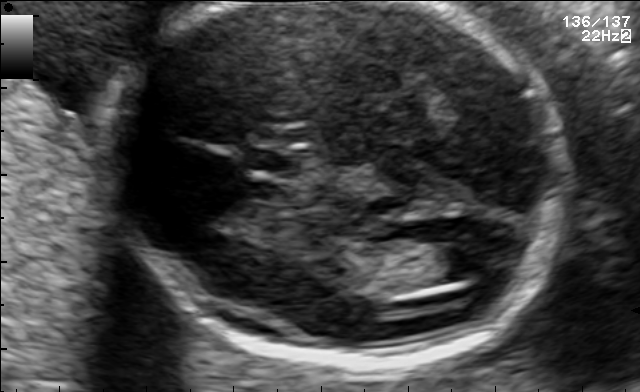
Fetal brain, trans-ventricular plane. Give [x1,y1,x2,y2] bounding boxes for each visible structure among: fetal head, CSP, LV.

Head: [97,2,575,368]
CSP: [240,144,304,181]
Lateral ventricle: [428,238,504,286]